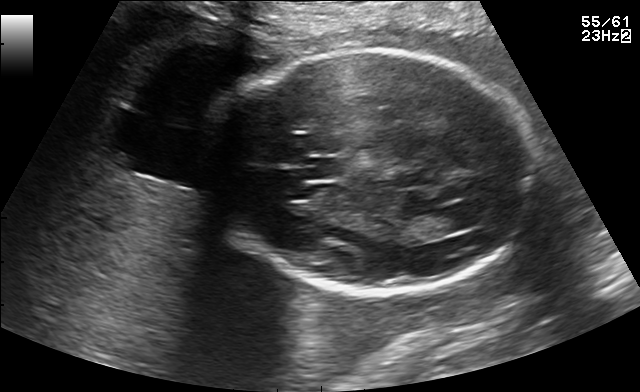
Fetal brain, trans-thalamic plane. Locate the fetal head.

Head: [209,49,538,290]